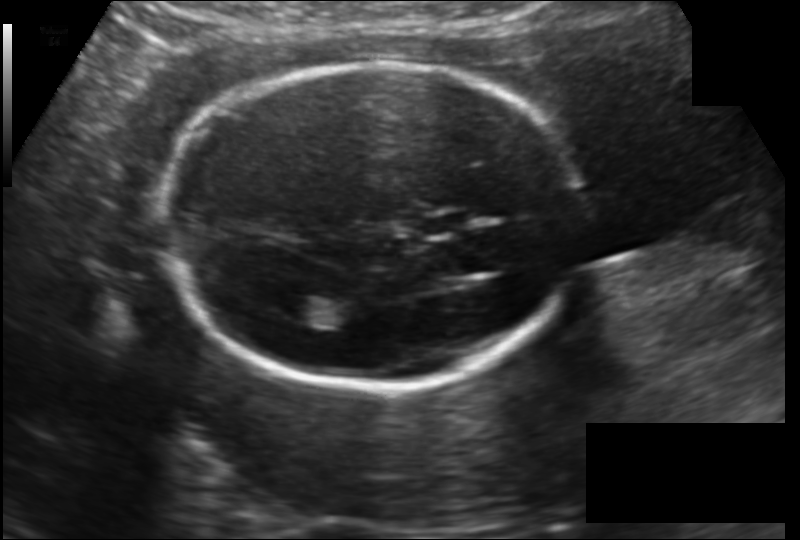
Estimate the fetal head circumference from this 2D ultrasound. Image width: 118.1 mm.

Head circumference: 178.8 mm.